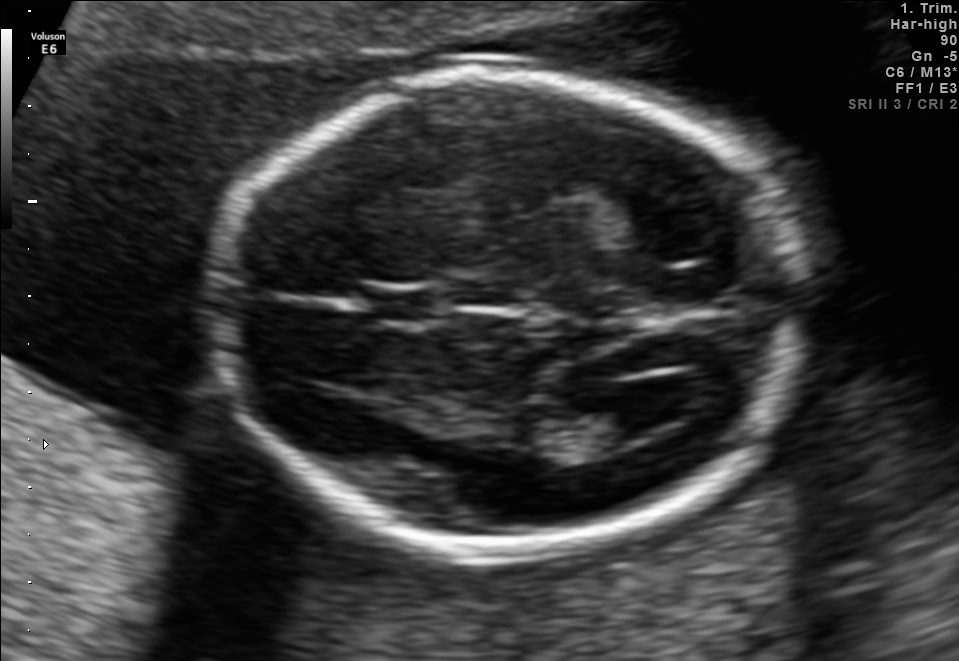
Fetal brain, trans-ventricular plane. Locate the lateral ventricle.

Lateral ventricle: [598,371,692,440]